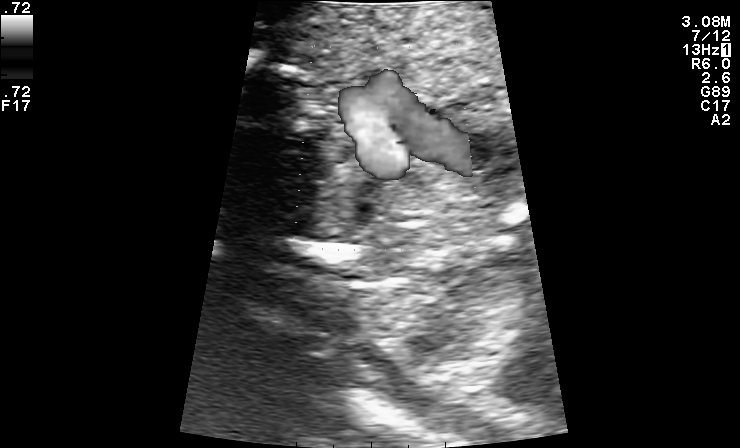
Identify the standard plane in this ultrasound image: fetal abdomen, fetal brain, fetal femur, fetal thorax, maternal cervix, or other. If it's fetal brain and one of the three standard brain planes (trans-thalamic, trans-cerebellum, trans-ventricular), name which.

Other